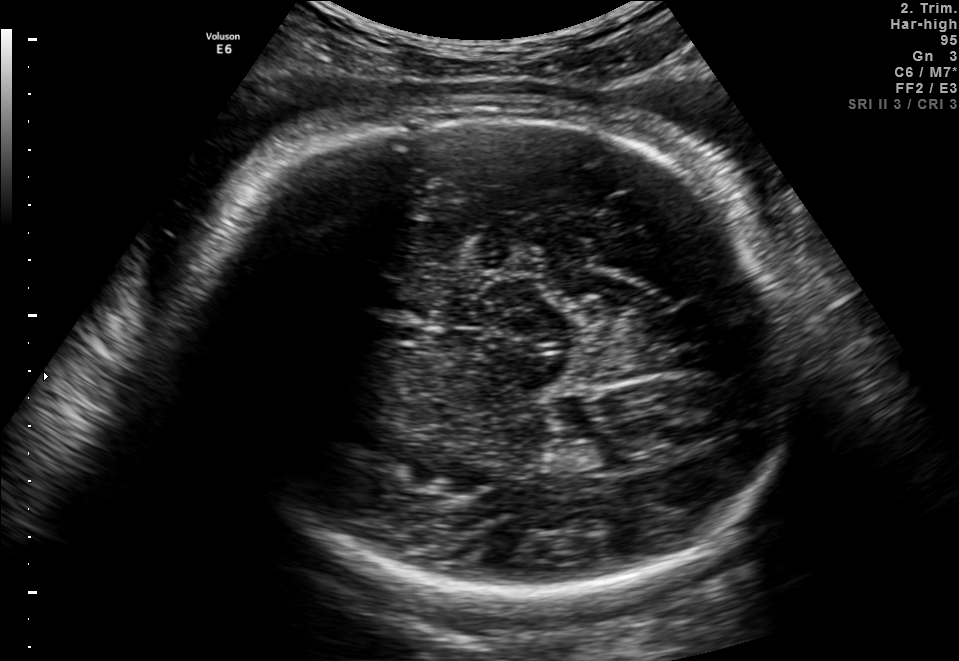
In this fetal brain, trans-thalamic plane, give the bounding box of the fetal head.

[193,116,804,601]